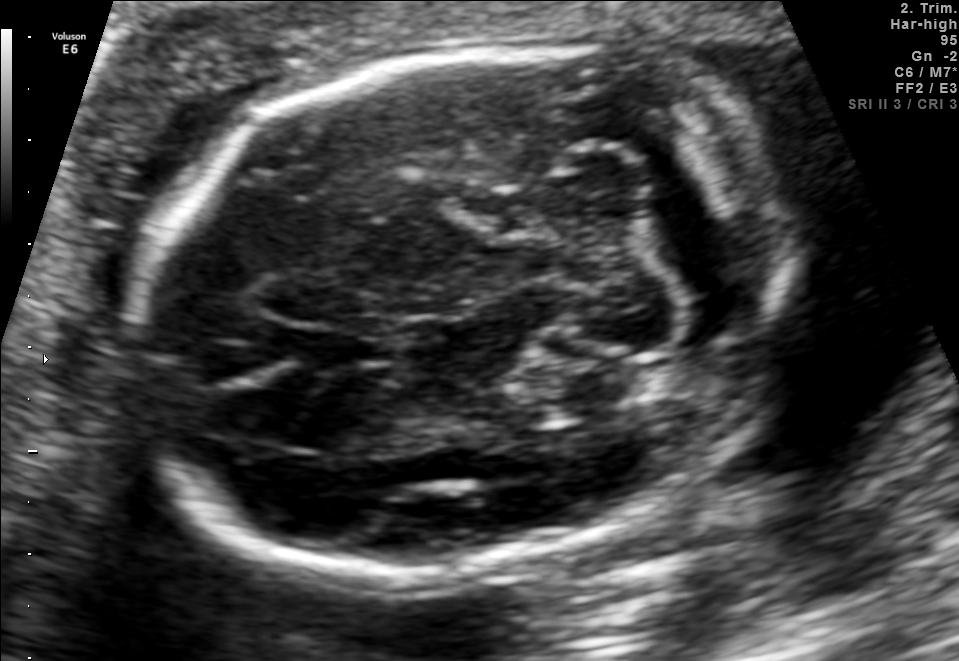
Fetal brain, trans-cerebellum plane. Where is the fetal head?

Head bounding box: [138,40,795,577]